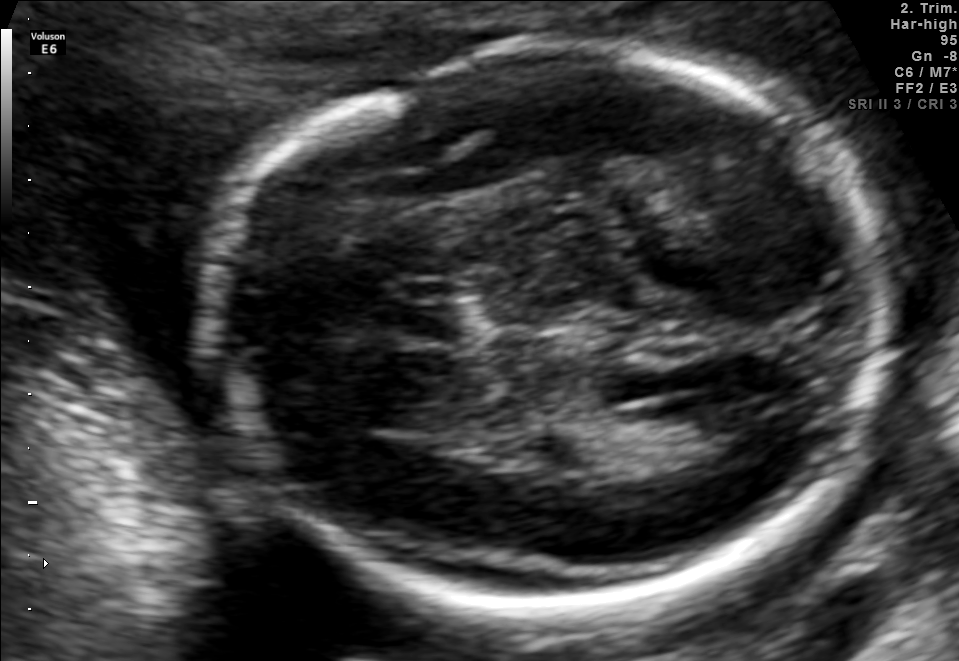
This is a 2D ultrasound frame. Does it show fetal abdomen, fetal brain, fetal femur, fetal thorax, maternal cervix, or other? If it's fetal brain and one of the three standard brain planes (trans-thalamic, trans-cerebellum, trans-ventricular), name which.

Fetal brain (trans-ventricular plane)